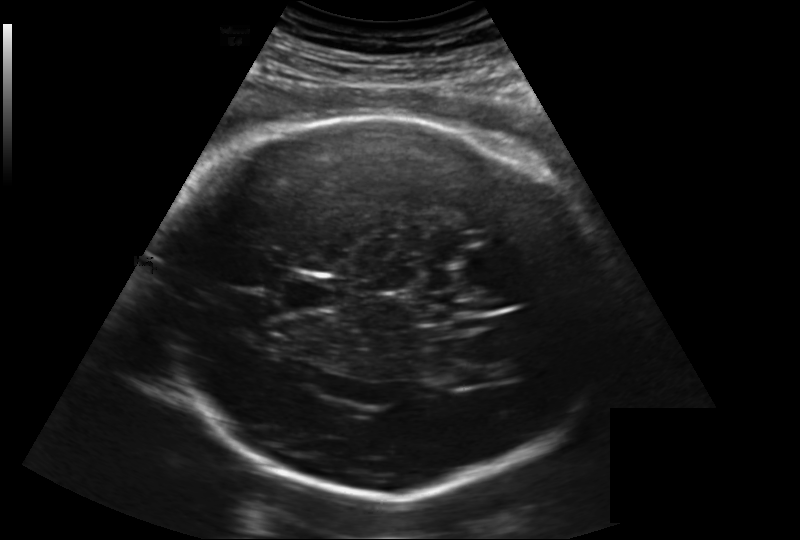
In this fetal head ultrasound, give the bounding box of the cavum septum pellucidum. Image width: 175.3 mm.

[280,278,336,311]